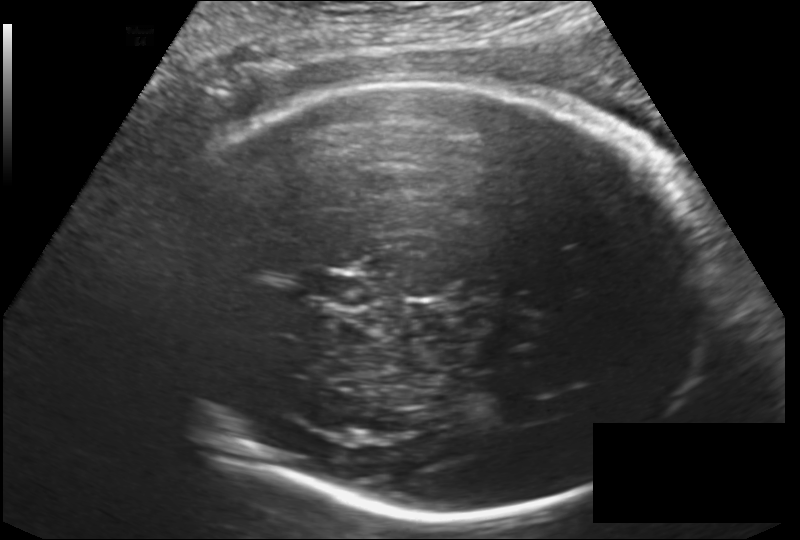
Measure the fetal head circumference shown in this ultrasound image. Image width: 145.9 mm.

Head circumference: 288.9 mm.